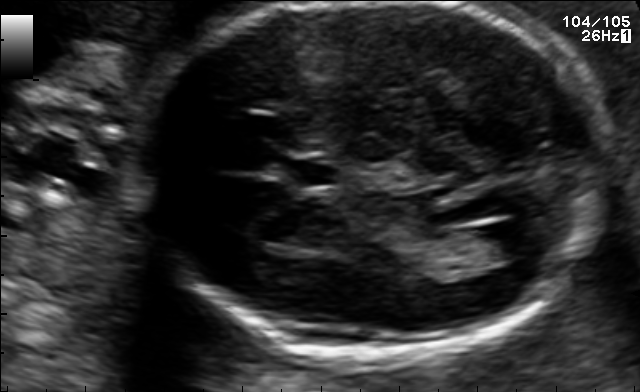
Fetal brain, trans-ventricular plane. Locate the fetal head and, if visible, the cavum septum pellucidum (CSP) and lateral ventricle (LV). Give bounding boxes as [x1,y1,x2,y2].

Head: [119,3,619,365]
CSP: [283,156,339,192]
Lateral ventricle: [478,207,556,265]